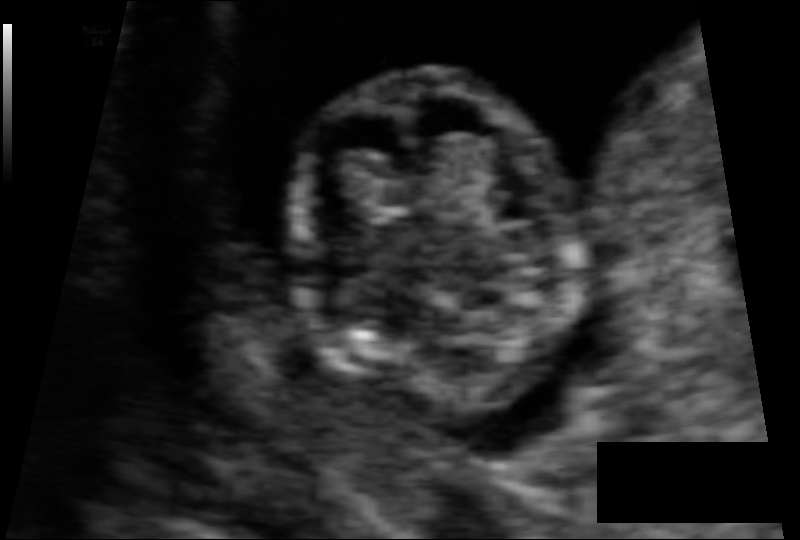
Estimate the fetal head circumference from this 2D ultrasound.

Head circumference: 67.8 mm (image width 52.5 mm).